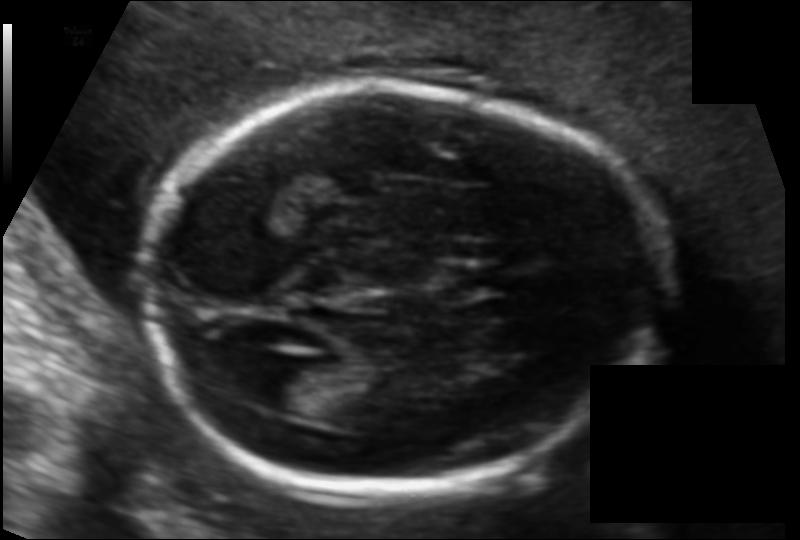
Fetal head ultrasound. Image width: 88.8 mm. Locate the fetal head.

Head: [143,83,660,494]